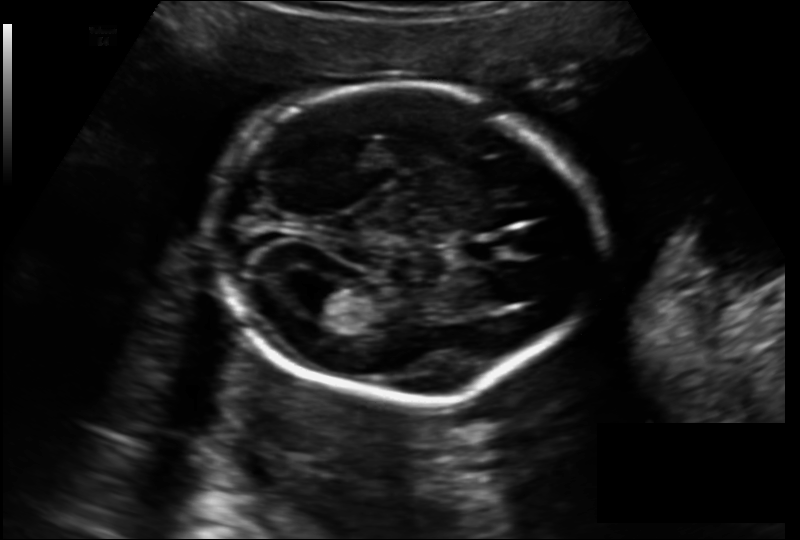
Fetal head ultrasound. Image width: 125.9 mm. Locate the fetal head.

Head: [208,87,592,403]